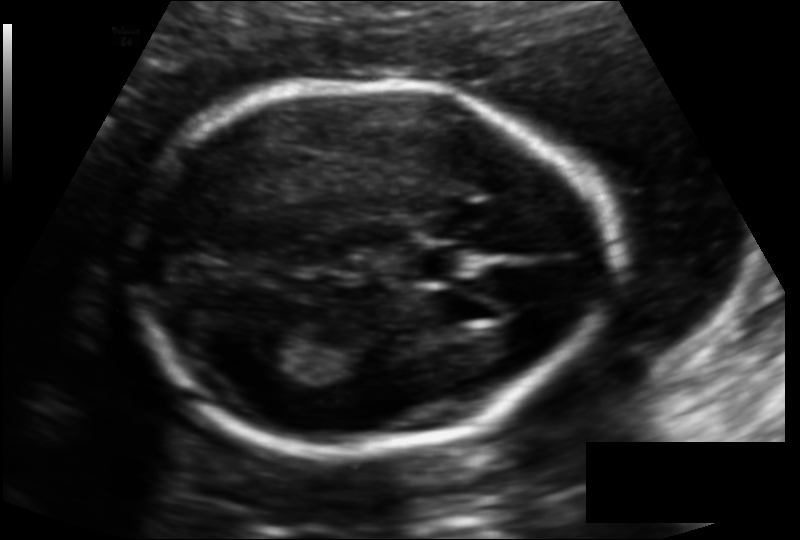
Fetal head ultrasound. Image width: 96.8 mm. Where is the fetal head?

Head bounding box: [127,84,605,451]